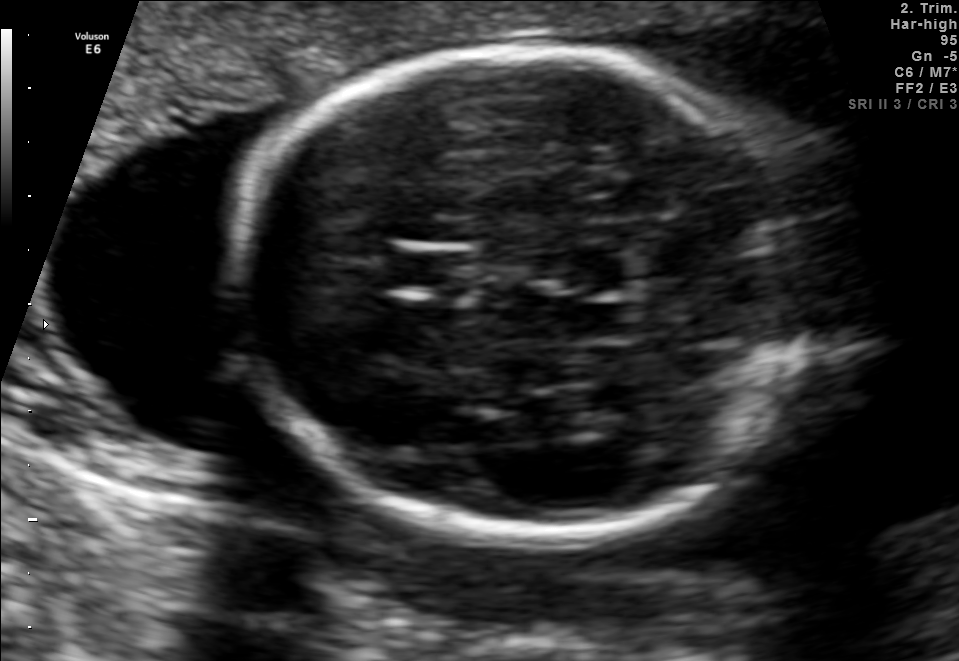
In this fetal brain, trans-thalamic plane, give the bounding box of the cavum septum pellucidum.

[384,244,477,301]